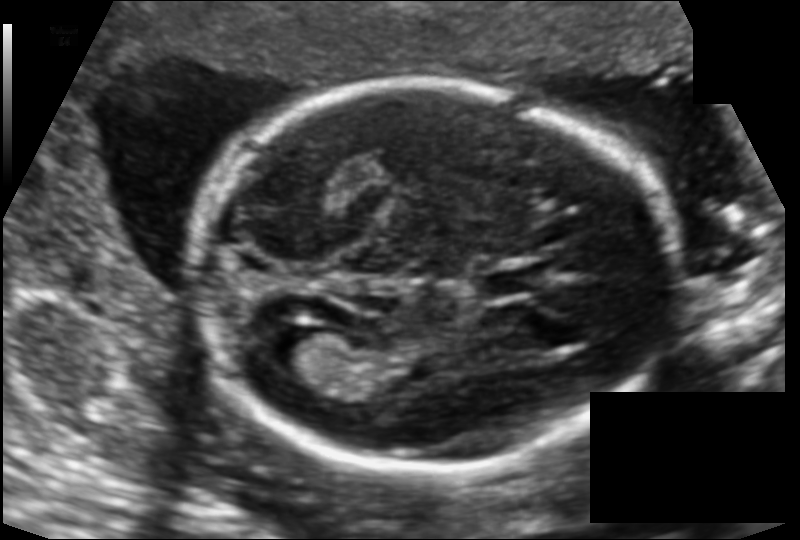
Measure the fetal head circumference shown in this ultrasound image. Image width: 98.8 mm.

Head circumference: 175.3 mm.